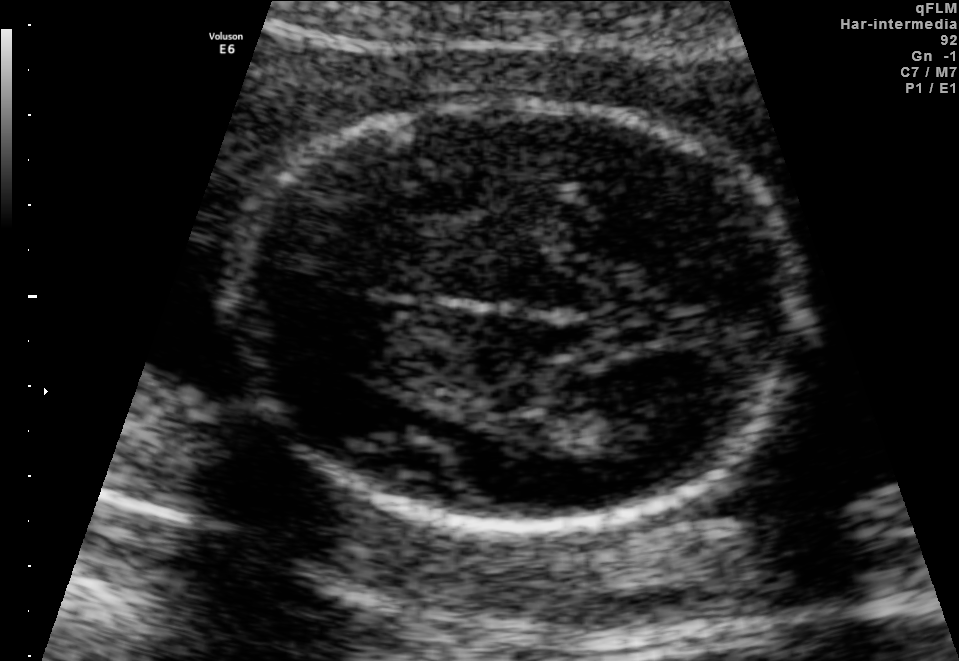
This is a 2D ultrasound frame. Does it show fetal abdomen, fetal brain, fetal femur, fetal thorax, maternal cervix, or other? If it's fetal brain and one of the three standard brain planes (trans-thalamic, trans-cerebellum, trans-ventricular), name which.

Fetal brain (trans-thalamic plane)